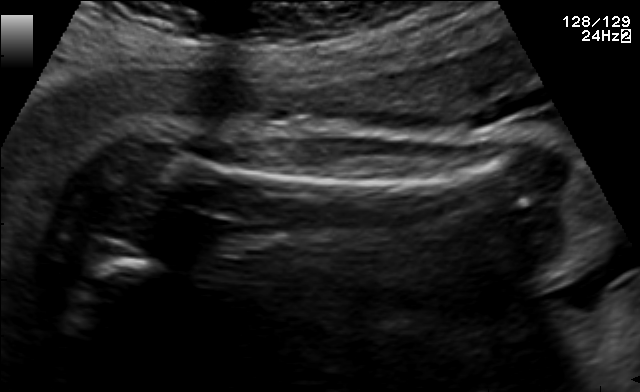
Which standard ultrasound plane is shown: fetal abdomen, fetal brain, fetal femur, fetal thorax, maternal cervix, or other? If it's fetal brain and one of the three standard brain planes (trans-thalamic, trans-cerebellum, trans-ventricular), name which.

Fetal femur